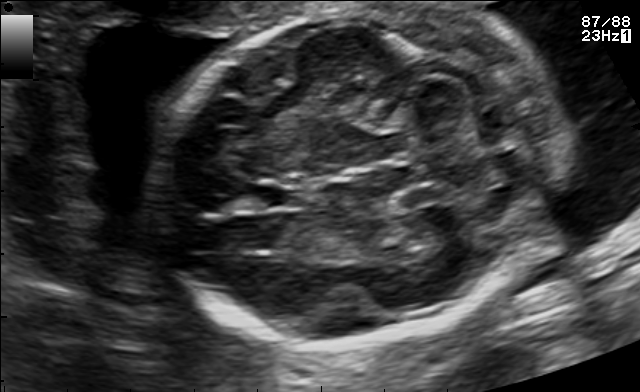
Fetal brain, trans-cerebellum plane. Locate the fetal head and, if visible, the cavum septum pellucidum (CSP) and lateral ventricle (LV). Give bounding boxes as [x1,y1,x2,y2].

Head: [153,9,564,345]
CSP: [245,183,301,209]